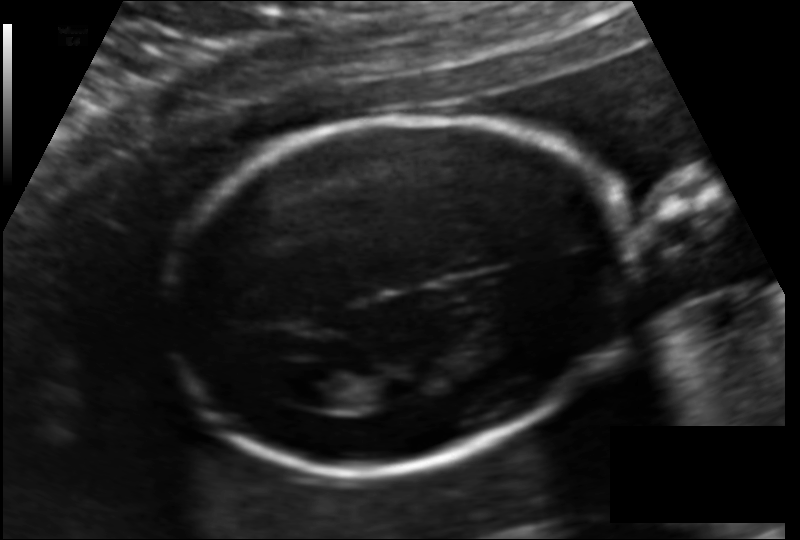
Fetal head ultrasound. Image width: 101.5 mm. Where is the fetal head?

Head bounding box: [161,117,634,469]